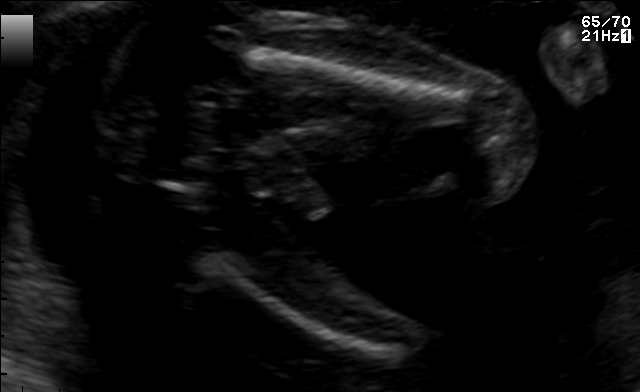
Identify the standard plane in this ultrasound image: fetal abdomen, fetal brain, fetal femur, fetal thorax, maternal cervix, or other. If it's fetal brain and one of the three standard brain planes (trans-thalamic, trans-cerebellum, trans-ventricular), name which.

Fetal femur